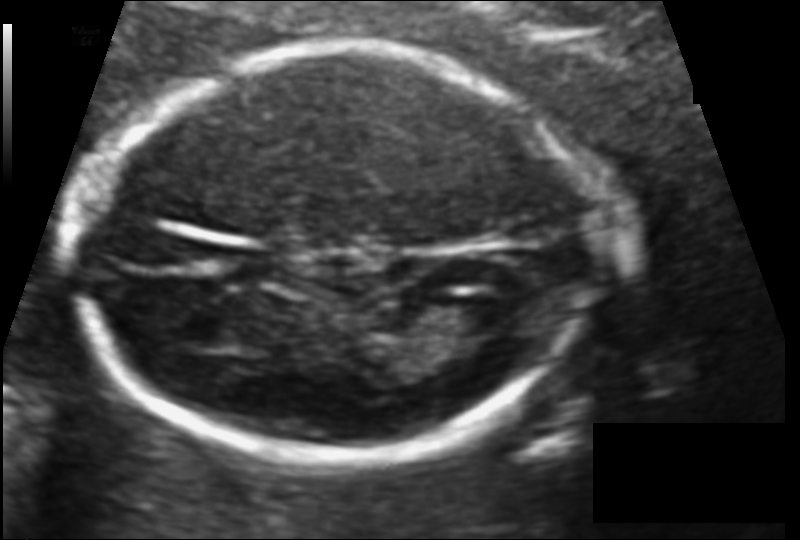
Fetal head ultrasound. Image width: 81.3 mm. Where is the fetal head?

Head bounding box: [76,49,587,463]